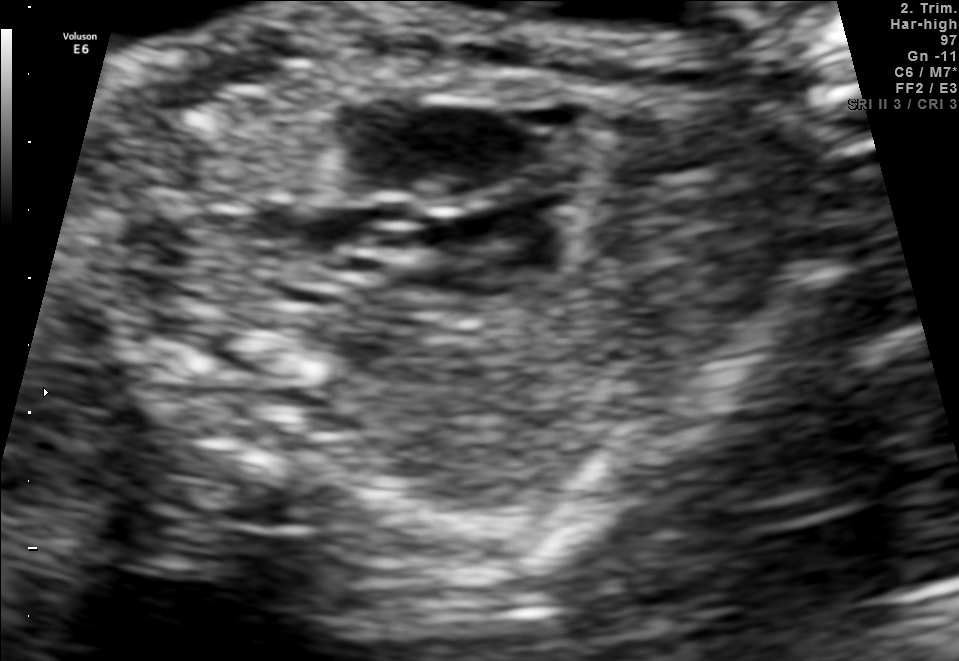
Identify the standard plane in this ultrasound image: fetal abdomen, fetal brain, fetal femur, fetal thorax, maternal cervix, or other. If it's fetal brain and one of the three standard brain planes (trans-thalamic, trans-cerebellum, trans-ventricular), name which.

Other